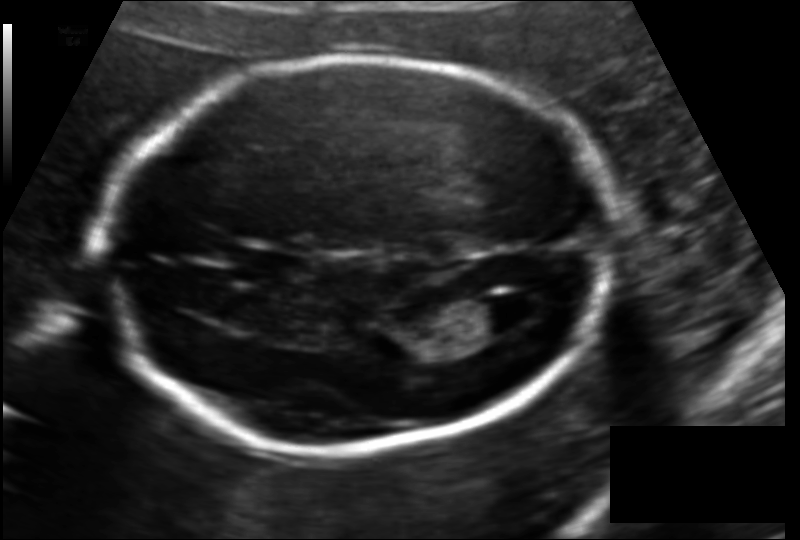
In this fetal head ultrasound, give bounding boxes for the head outline, cavum septum pellucidum (CSP), and lateral ventricle (LV), where visible. Image width: 101.5 mm.

Head: [103,59,609,450]
CSP: [228,245,308,284]
Lateral ventricle: [459,292,520,344]